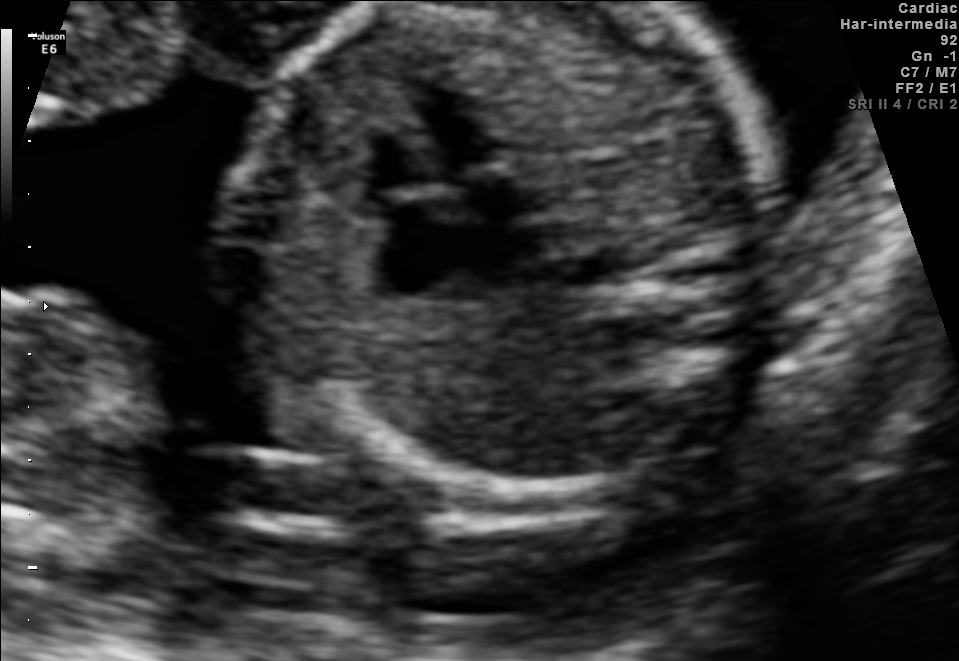
Classify this ultrasound image as one of these — fetal abdomen, fetal brain, fetal femur, fetal thorax, maternal cervix, or other. If it's fetal brain and one of the three standard brain planes (trans-thalamic, trans-cerebellum, trans-ventricular), name which.

Fetal thorax